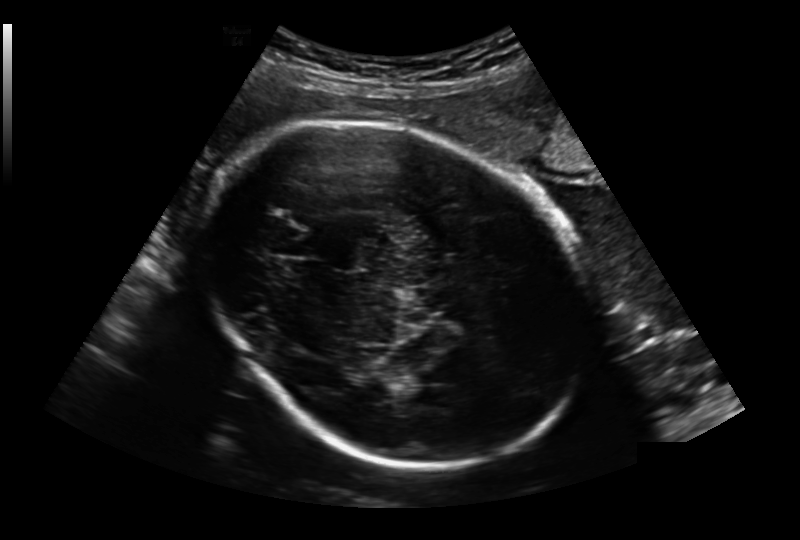
Fetal head ultrasound. Image width: 188.7 mm. Give [x1,y1,x2,y2] bounding boxes for each visible structure among: fetal head, CSP, LV.

Head: [202,121,593,465]